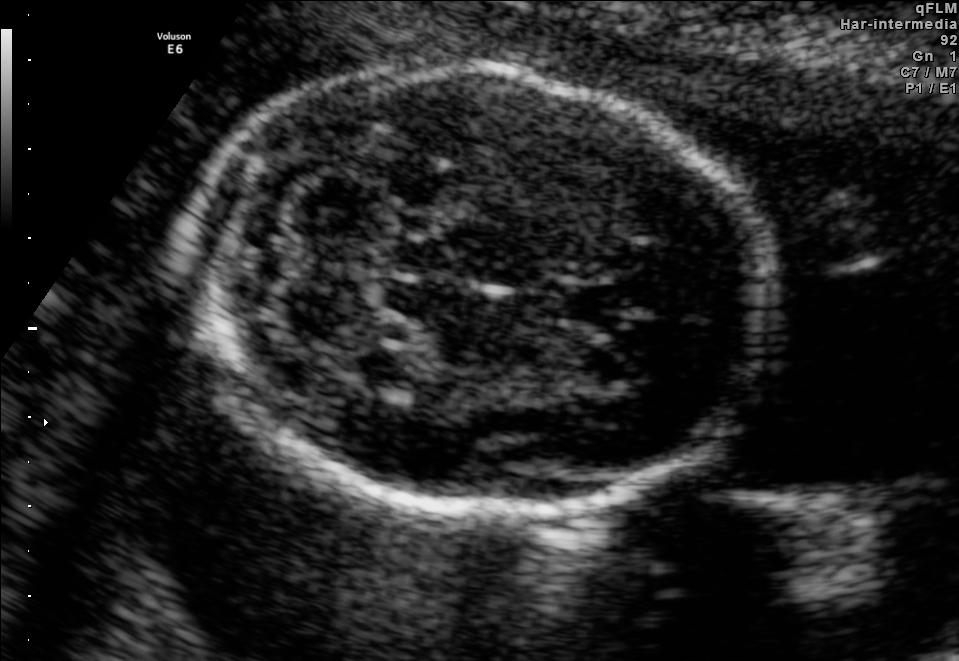
Fetal brain, trans-cerebellum plane. Where is the fetal head?

Head bounding box: [191,65,772,512]